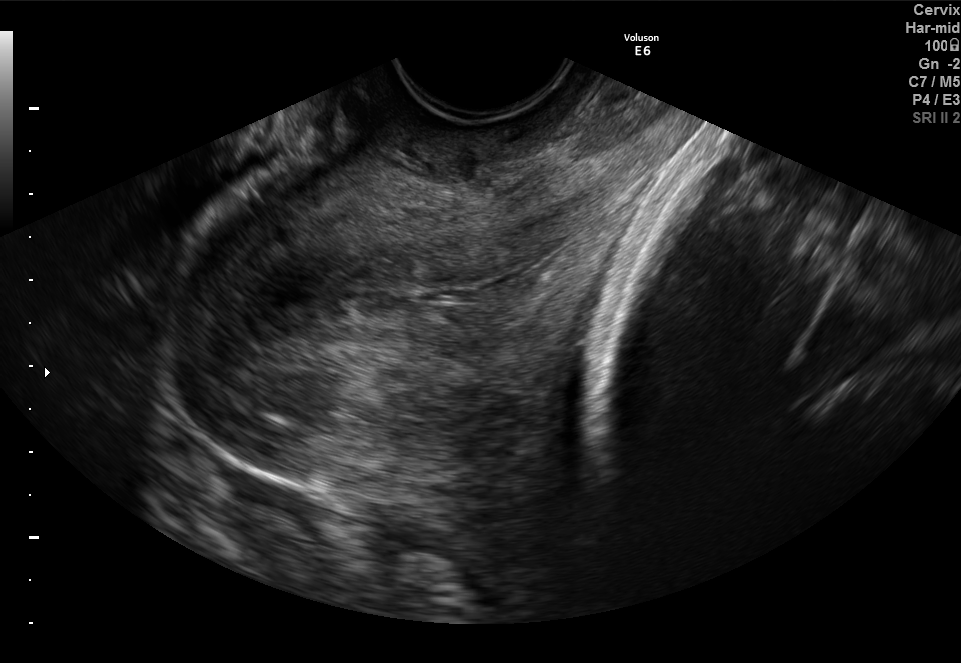
Classify this ultrasound image as one of these — fetal abdomen, fetal brain, fetal femur, fetal thorax, maternal cervix, or other. If it's fetal brain and one of the three standard brain planes (trans-thalamic, trans-cerebellum, trans-ventricular), name which.

Maternal cervix